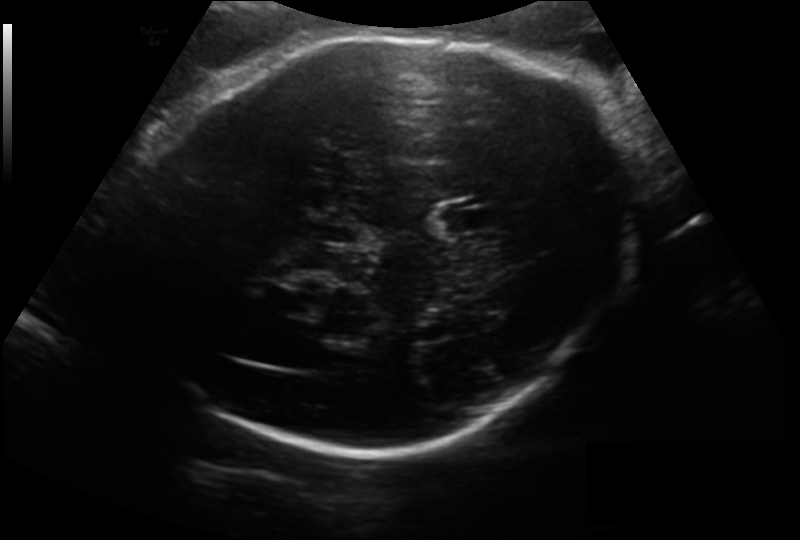
In this fetal head ultrasound, give the bounding box of the fetal head. Image width: 160.1 mm.

[138,35,626,448]